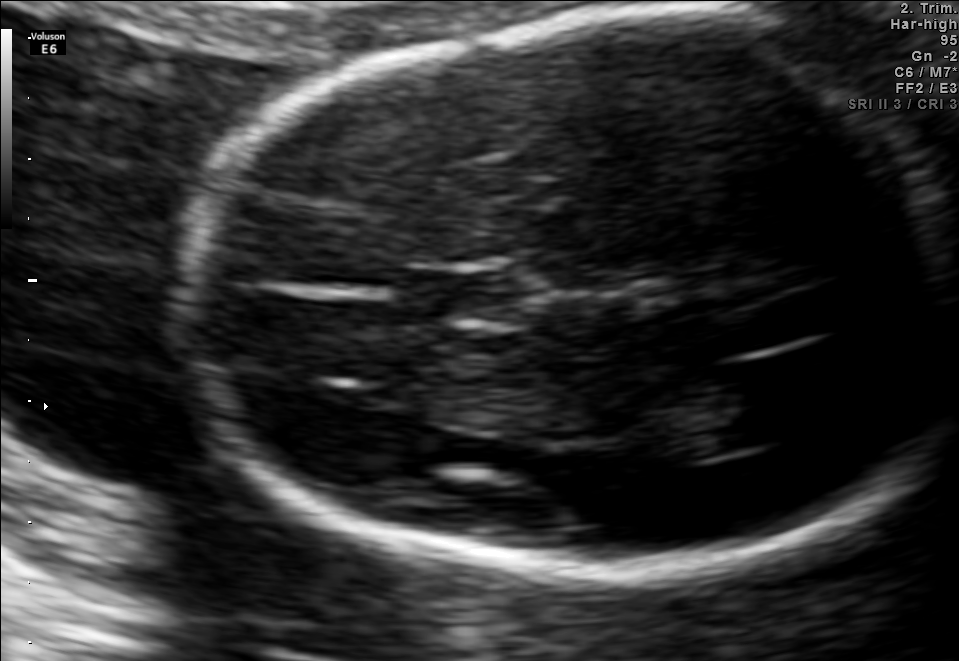
In this fetal brain, trans-thalamic plane, give bounding boxes for the head outline, cavum septum pellucidum (CSP), and lateral ventricle (LV), where visible.

Head: [182,19,955,572]
CSP: [404,274,517,320]
Lateral ventricle: [665,363,802,463]